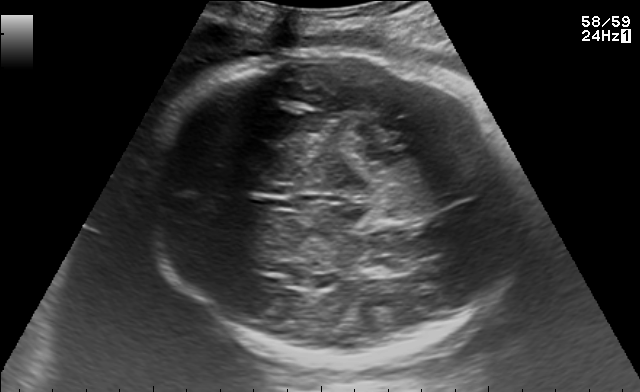
Fetal brain, trans-thalamic plane. Locate the fetal head and, if visible, the cavum septum pellucidum (CSP) and lateral ventricle (LV). Give bounding boxes as [x1,y1,x2,y2].

Head: [141,45,524,361]
Lateral ventricle: [361,255,407,279]